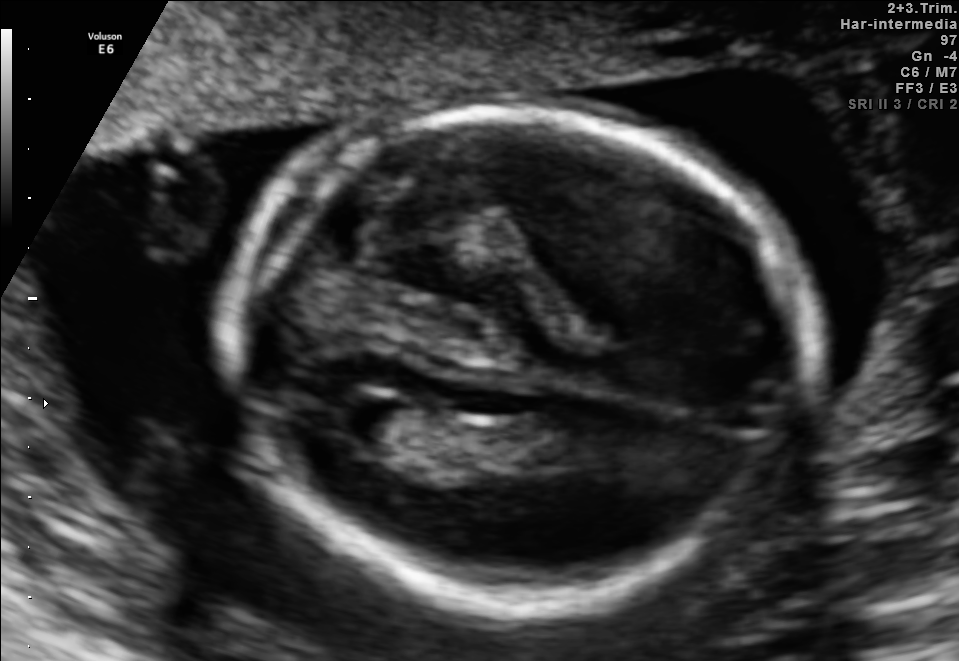
Fetal brain, trans-ventricular plane. Where is the fetal head?

Head bounding box: [215,101,826,618]